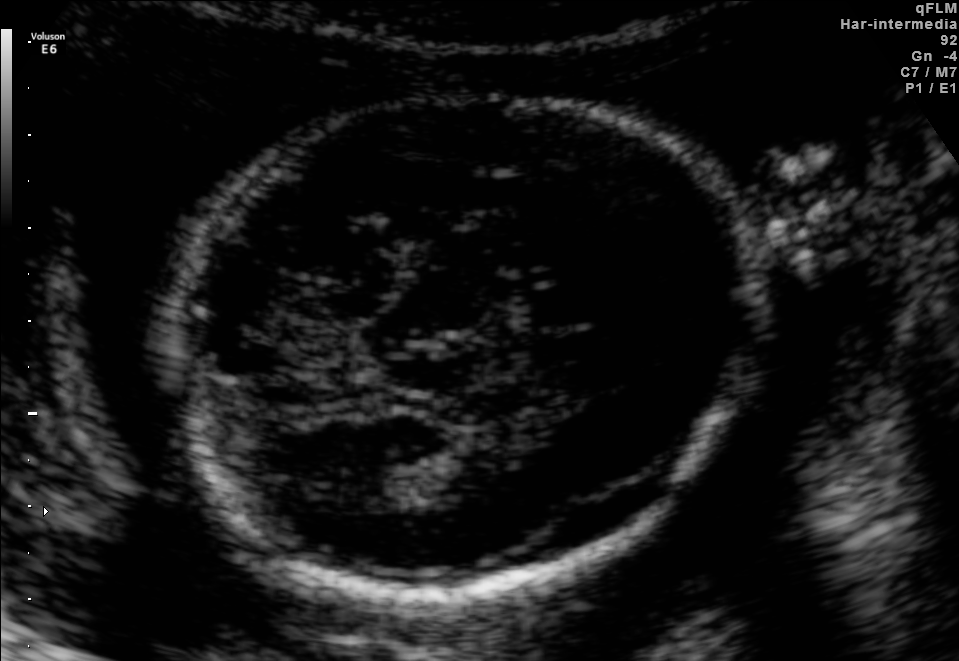
This is a 2D ultrasound frame. Does it show fetal abdomen, fetal brain, fetal femur, fetal thorax, maternal cervix, or other? If it's fetal brain and one of the three standard brain planes (trans-thalamic, trans-cerebellum, trans-ventricular), name which.

Fetal brain (trans-thalamic plane)